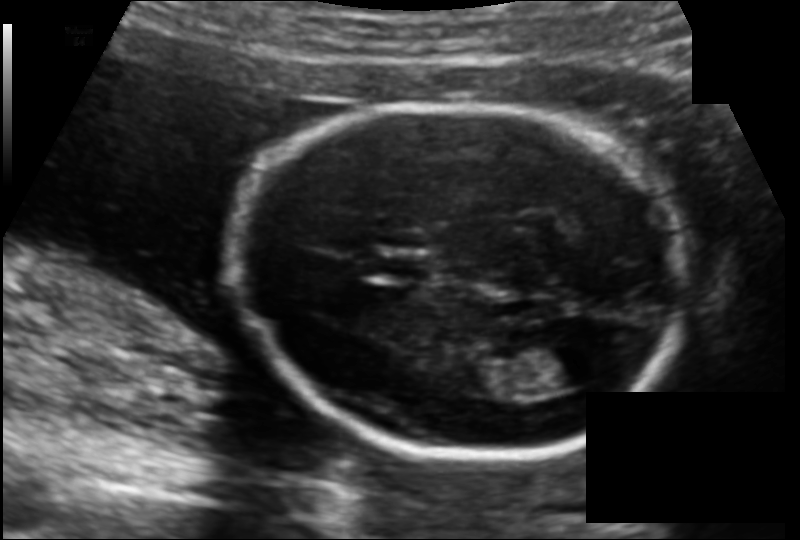
Fetal head ultrasound. Image width: 100.4 mm. Locate the fetal head and, if visible, the cavum septum pellucidum (CSP) and lateral ventricle (LV). Give bounding boxes as [x1,y1,x2,y2].

Head: [236,103,684,455]
CSP: [378,253,433,280]
Lateral ventricle: [539,339,606,393]